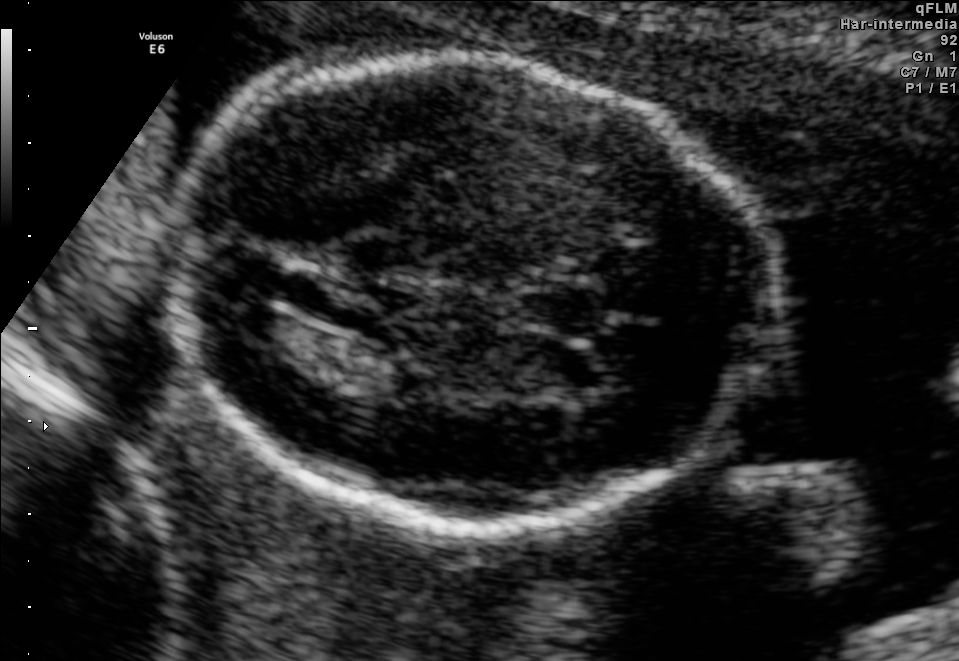
Fetal brain, trans-thalamic plane. Locate the cavum septum pellucidum.

CSP: [519,284,603,334]